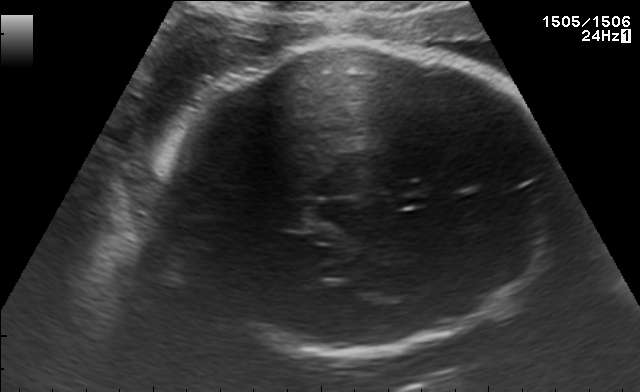
Fetal brain, trans-thalamic plane. Locate the fetal head and, if visible, the cavum septum pellucidum (CSP) and lateral ventricle (LV). Give bounding boxes as [x1,y1,x2,y2].

Head: [158,47,558,355]